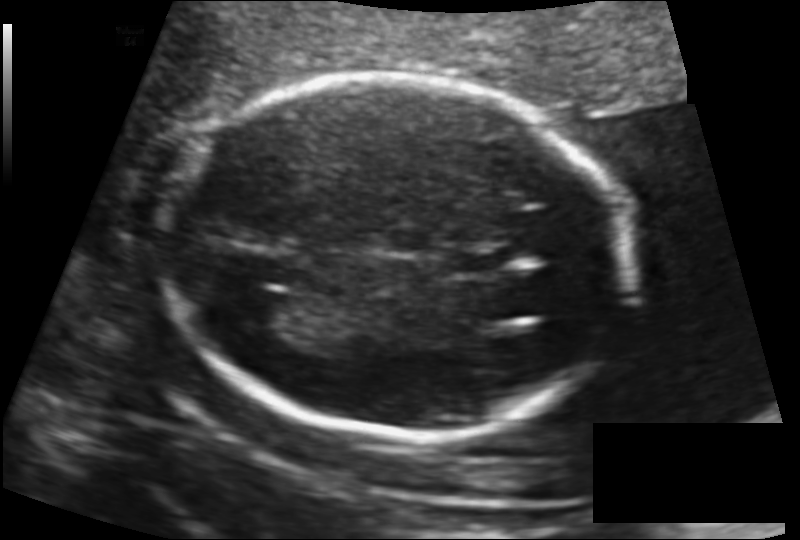
Fetal head ultrasound. Image width: 104.1 mm. Give [x1,y1,x2,y2] bounding boxes for each visible structure among: fetal head, CSP, LV.

Head: [163,74,632,435]
CSP: [439,247,515,276]
Lateral ventricle: [231,285,309,340]